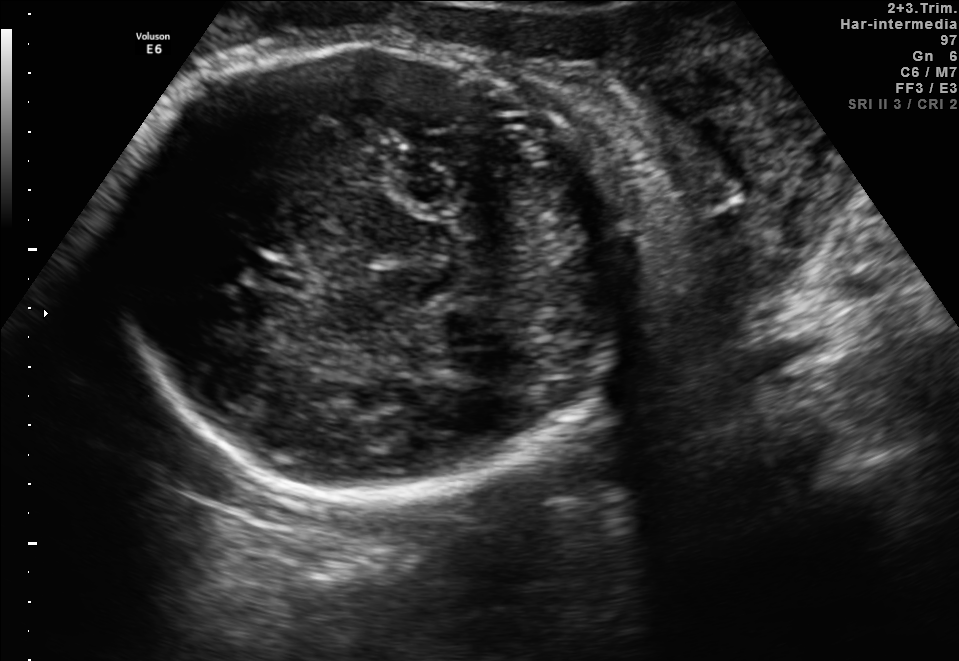
Fetal brain, trans-thalamic plane. Locate the lateral ventricle.

Lateral ventricle: [455,349,516,381]